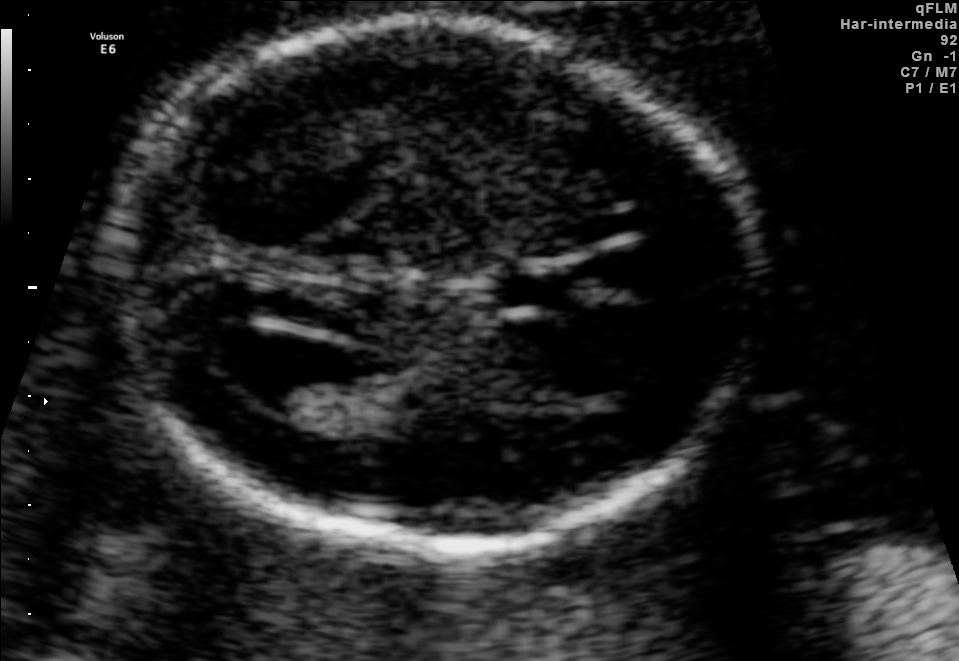
Fetal brain, trans-ventricular plane. Locate the fetal head and, if visible, the cavum septum pellucidum (CSP) and lateral ventricle (LV). Give bounding boxes as [x1,y1,x2,y2].

Head: [91,9,778,566]
CSP: [482,272,588,312]
Lateral ventricle: [203,313,342,422]